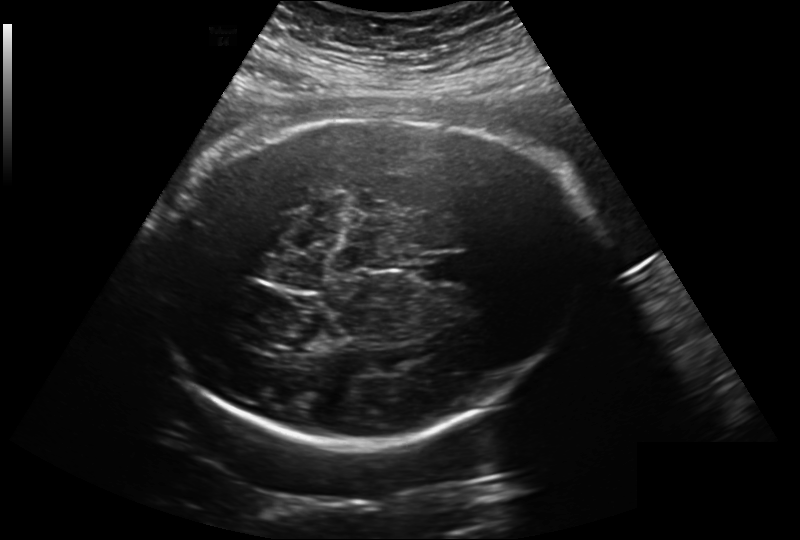
Fetal head ultrasound. Image width: 208.0 mm. Locate the fetal head and, if visible, the cavum septum pellucidum (CSP) and lateral ventricle (LV). Give bounding boxes as [x1,y1,x2,y2].

Head: [148,115,588,441]
CSP: [418,253,470,285]